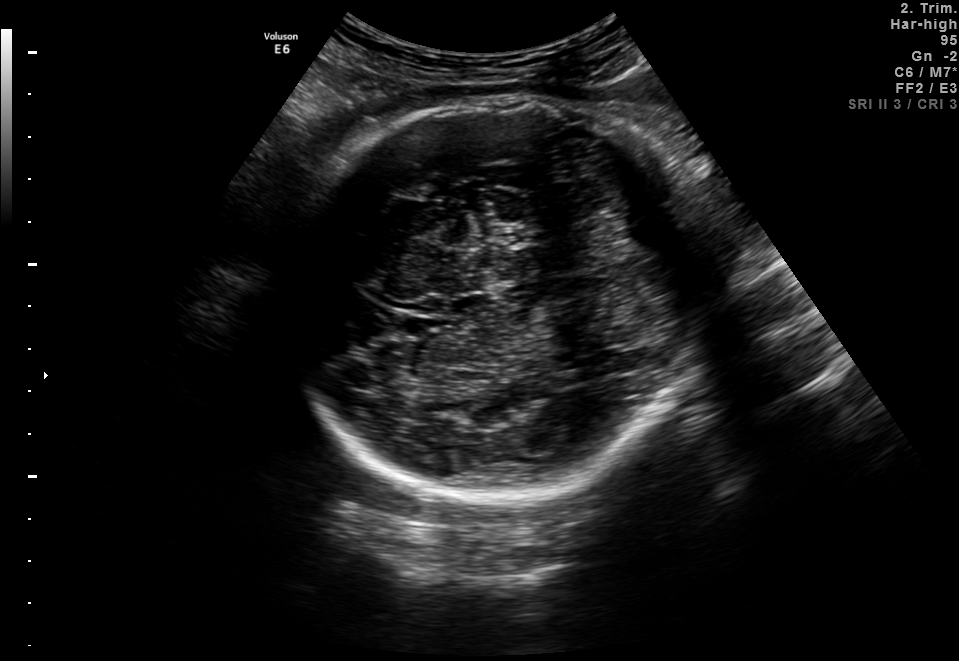
Which standard ultrasound plane is shown: fetal abdomen, fetal brain, fetal femur, fetal thorax, maternal cervix, or other? If it's fetal brain and one of the three standard brain planes (trans-thalamic, trans-cerebellum, trans-ventricular), name which.

Fetal brain (trans-thalamic plane)